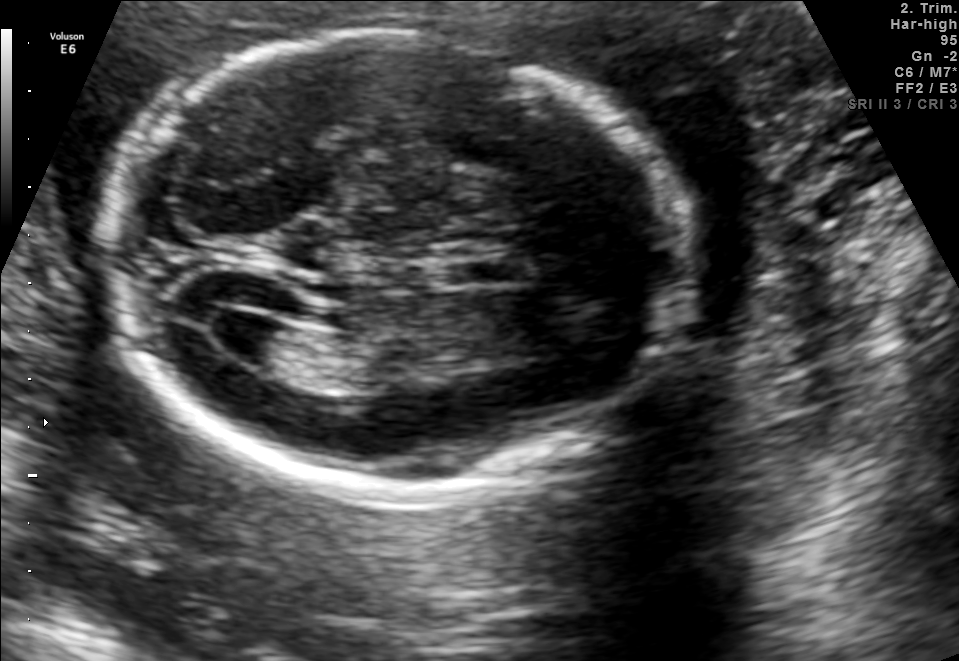
Fetal brain, trans-ventricular plane. Locate the cavum septum pellucidum.

CSP: [439,256,537,284]